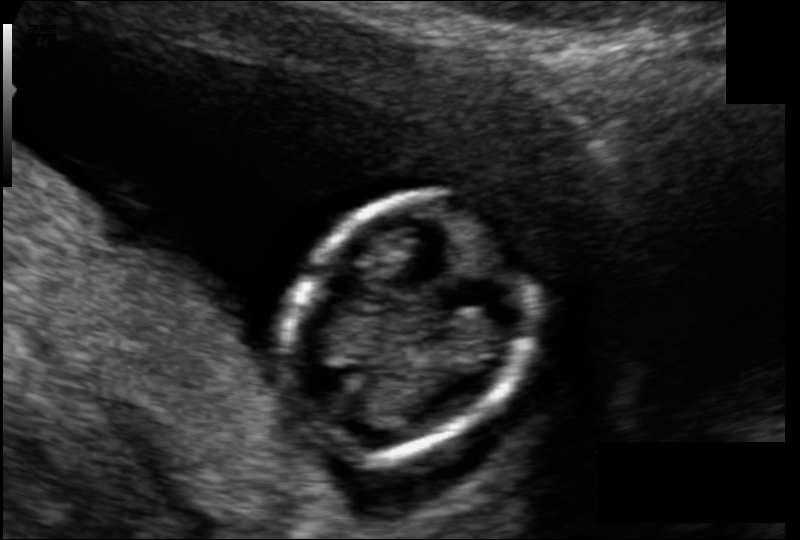
In this fetal head ultrasound, give bounding boxes for the head outline, cavum septum pellucidum (CSP), and lateral ventricle (LV), where visible. Image width: 71.6 mm.

Head: [285,194,536,456]